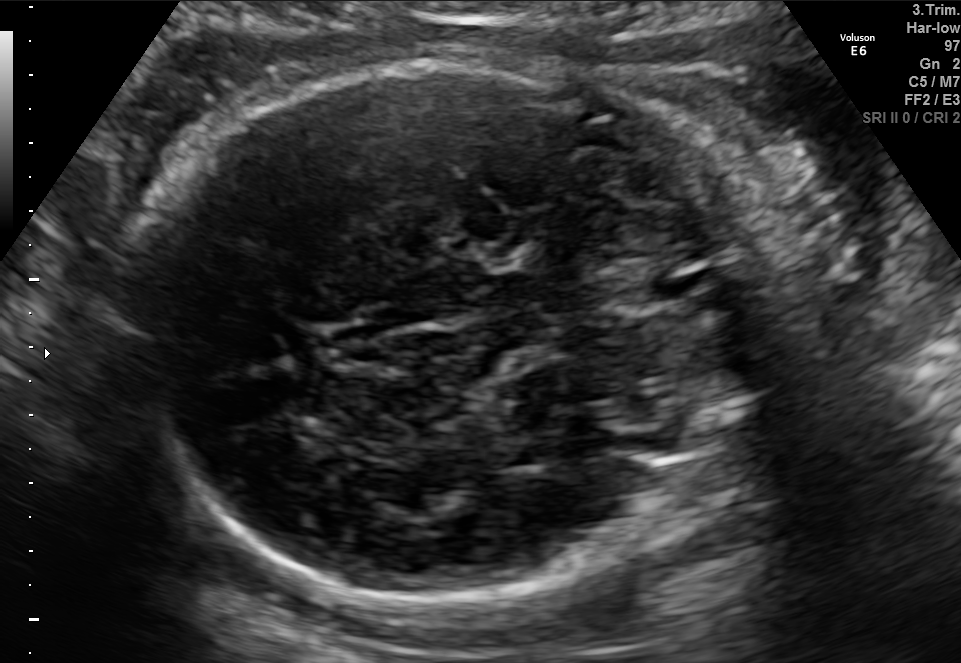
Fetal brain, trans-cerebellum plane. Locate the fetal head and, if visible, the cavum septum pellucidum (CSP) and lateral ventricle (LV). Give bounding boxes as [x1,y1,x2,y2].

Head: [129,59,748,598]